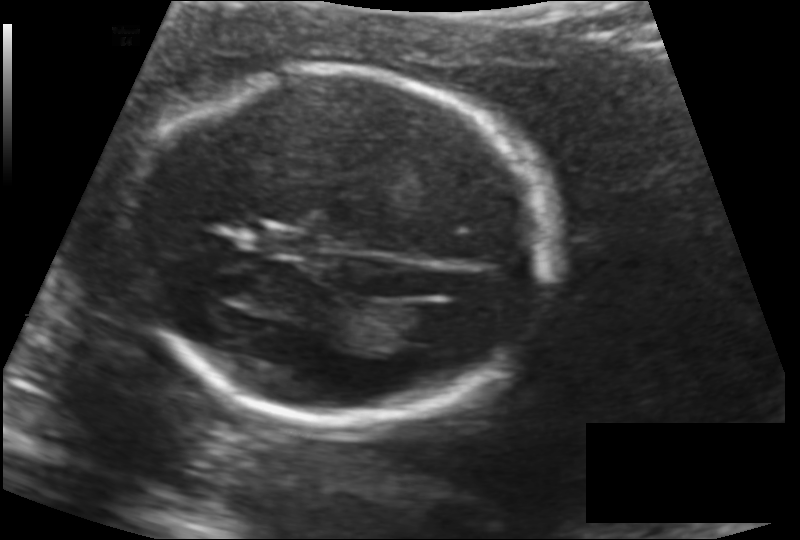
From this fetal ultrasound, estimate the head circumference (image width 105.6 mm).

Head circumference: 164.4 mm.